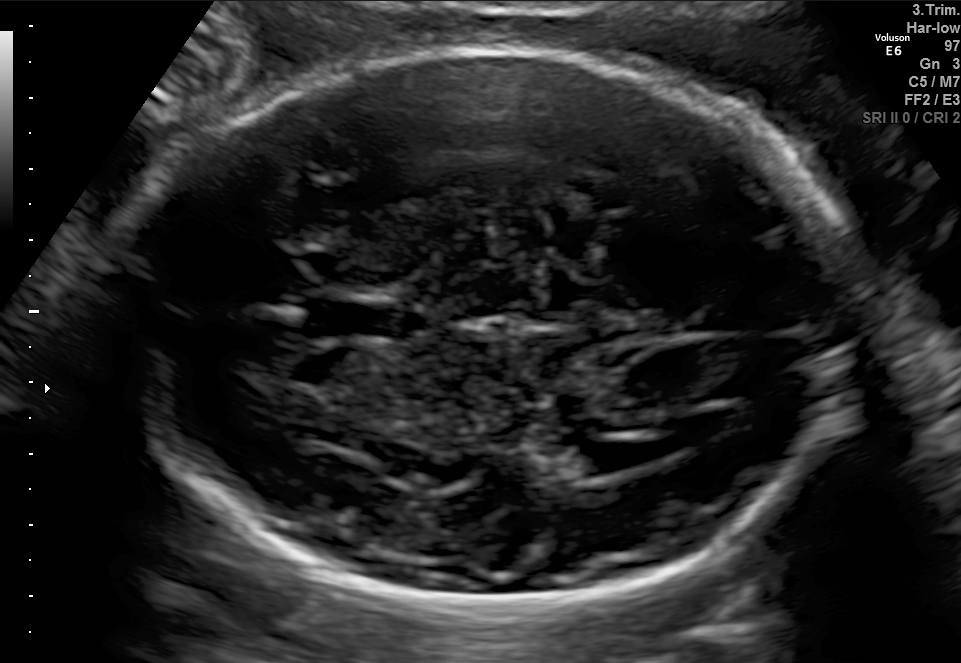
Fetal brain, trans-ventricular plane. Locate the fetal head and, if visible, the cavum septum pellucidum (CSP) and lateral ventricle (LV). Give bounding boxes as [x1,y1,x2,y2].

Head: [112,44,875,617]
CSP: [308,297,395,338]
Lateral ventricle: [573,434,660,481]